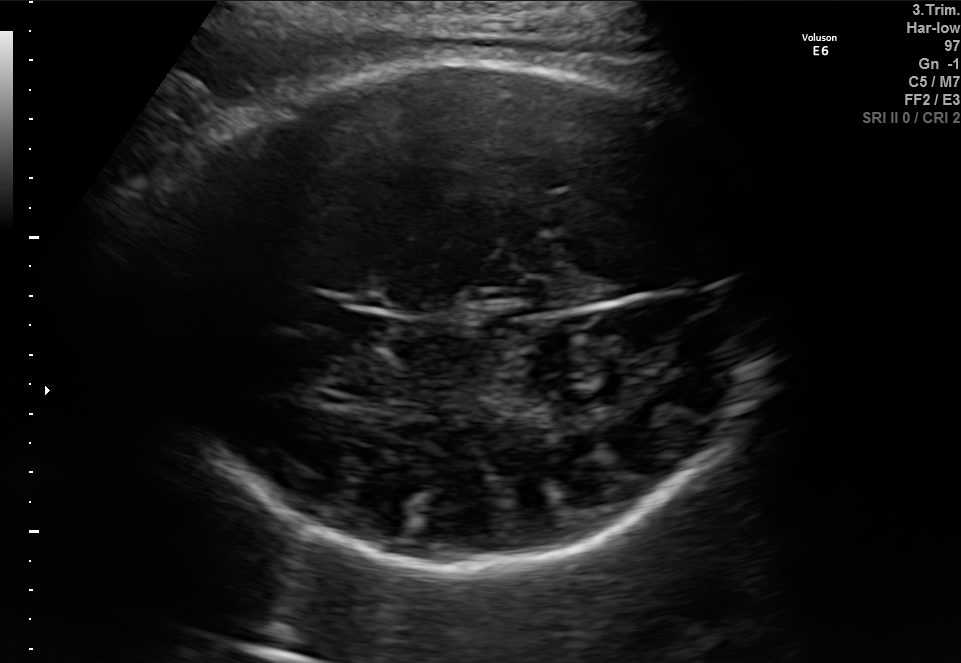
Fetal brain, trans-thalamic plane. Locate the fetal head and, if visible, the cavum septum pellucidum (CSP) and lateral ventricle (LV). Give bounding boxes as [x1,y1,x2,y2].

Head: [143,63,782,566]
CSP: [304,294,392,344]